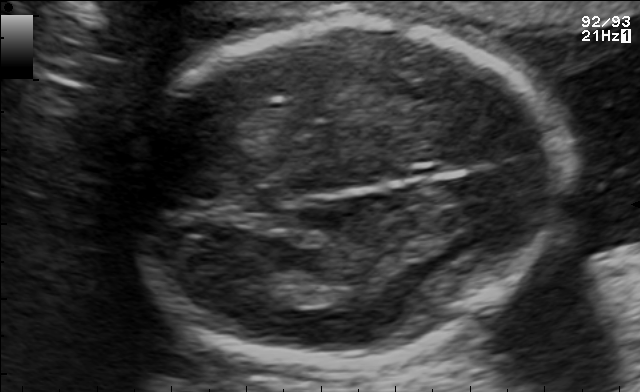
Fetal brain, trans-thalamic plane. Give [x1,y1,x2,y2] bounding boxes for each visible structure among: fetal head, CSP, LV.

Head: [123,16,561,368]
Lateral ventricle: [250,285,305,308]